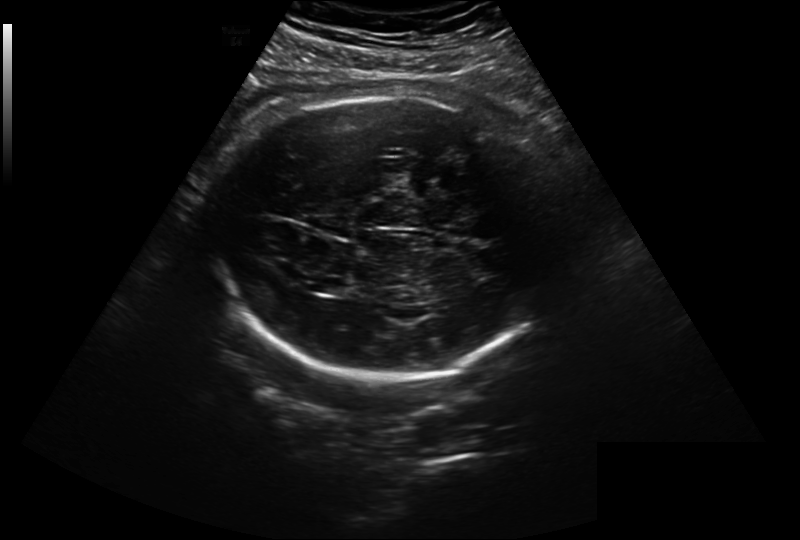
Estimate the fetal head circumference from this 2D ultrasound. Image width: 239.2 mm.

Head circumference: 315.3 mm.